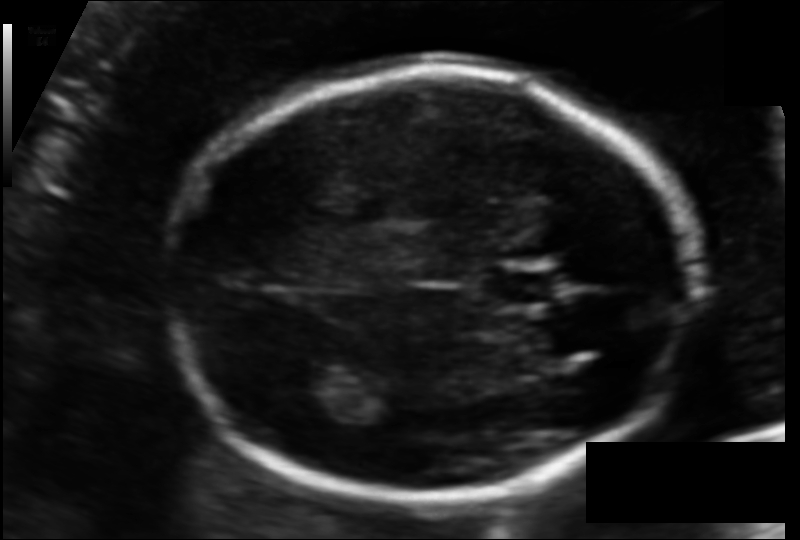
Fetal head ultrasound. Image width: 86.2 mm. Locate the fetal head.

Head: [161,74,692,496]